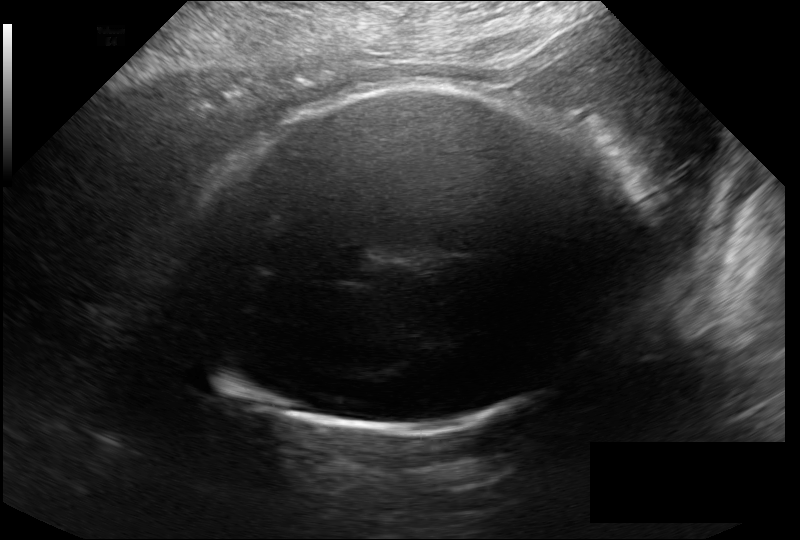
Fetal head ultrasound. Image width: 196.8 mm. Where is the fetal head?

Head bounding box: [182,84,642,431]